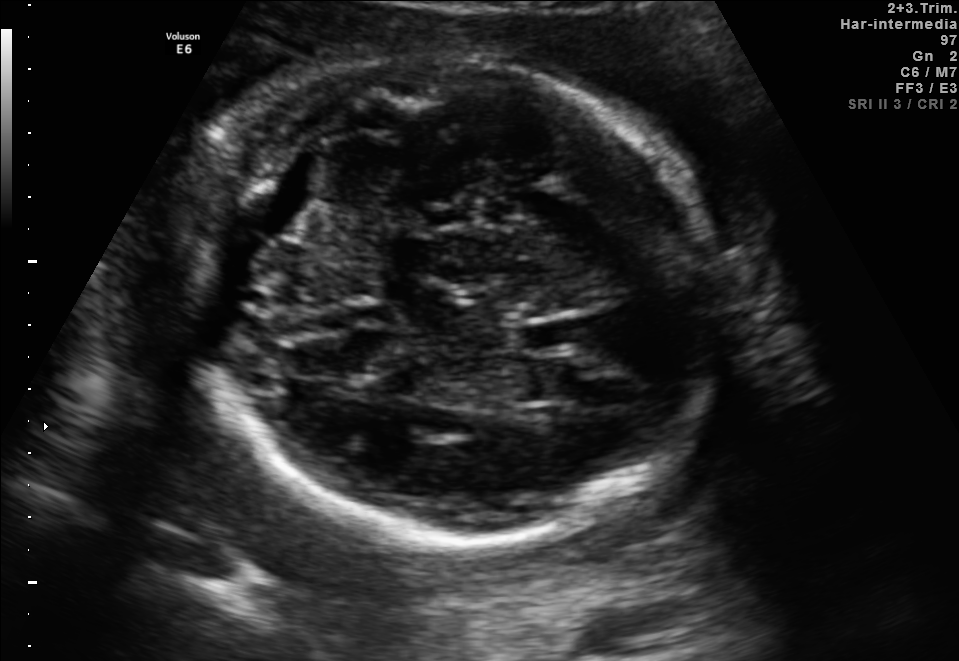
Fetal brain, trans-thalamic plane. Locate the fetal head and, if visible, the cavum septum pellucidum (CSP) and lateral ventricle (LV). Give bounding boxes as [x1,y1,x2,y2].

Head: [162,56,727,537]
CSP: [513,314,586,353]